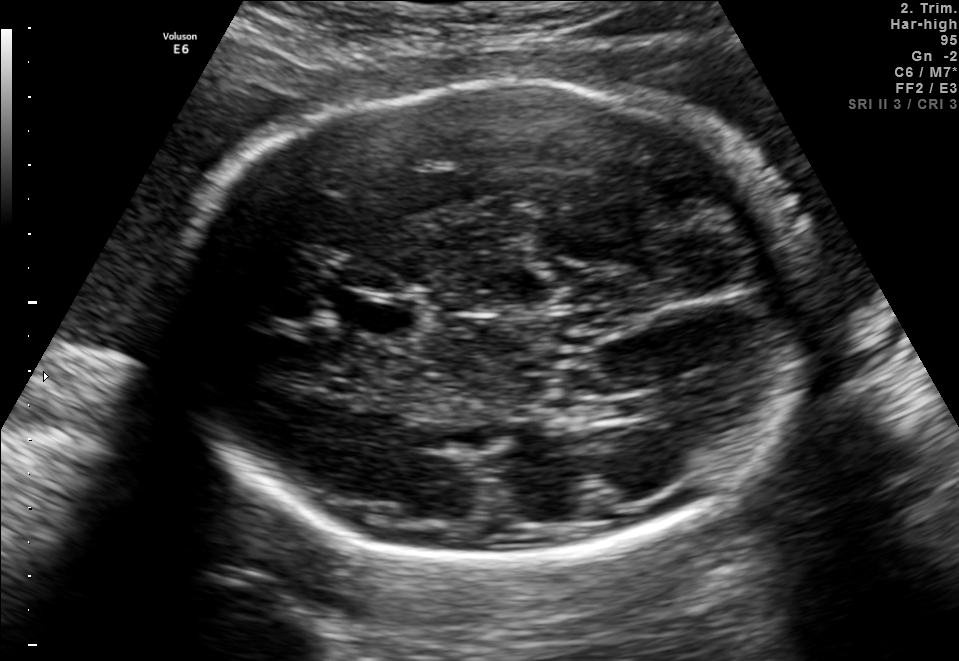
In this fetal brain, trans-thalamic plane, give the bounding box of the lateral ventricle.

[613,389,663,423]